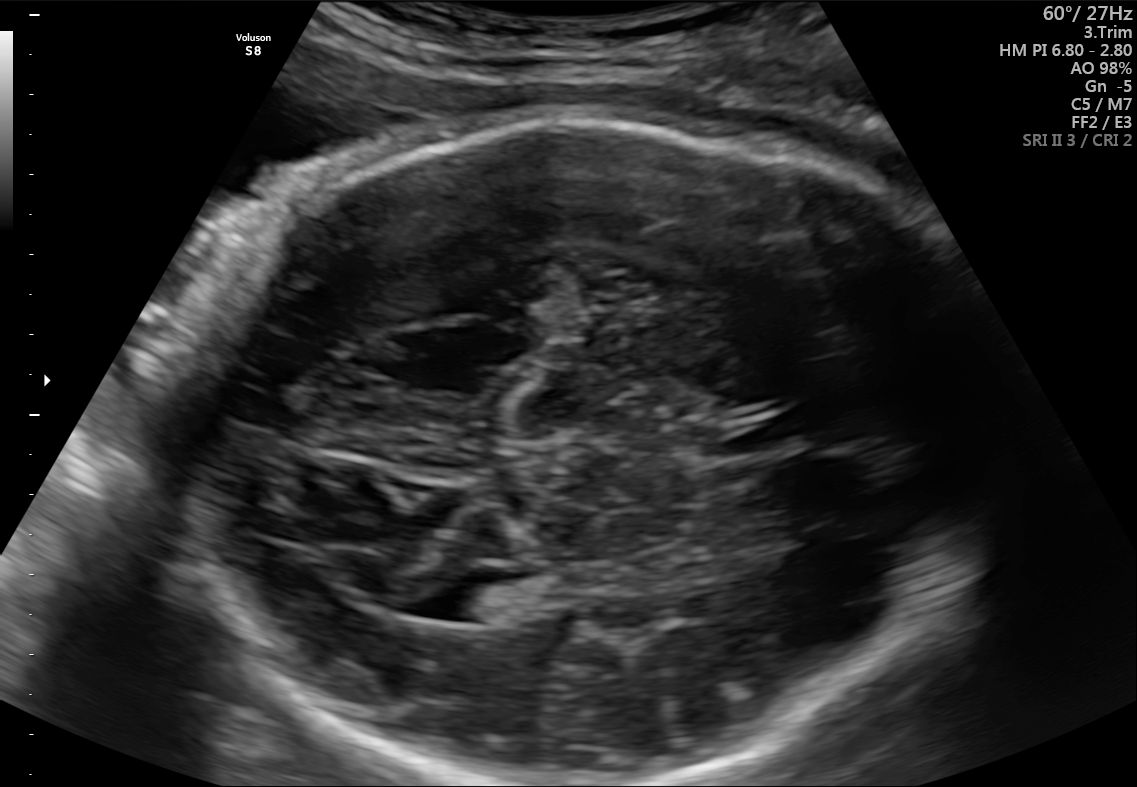
Fetal brain, trans-thalamic plane. Locate the cavum septum pellucidum.

CSP: [710,410,801,461]